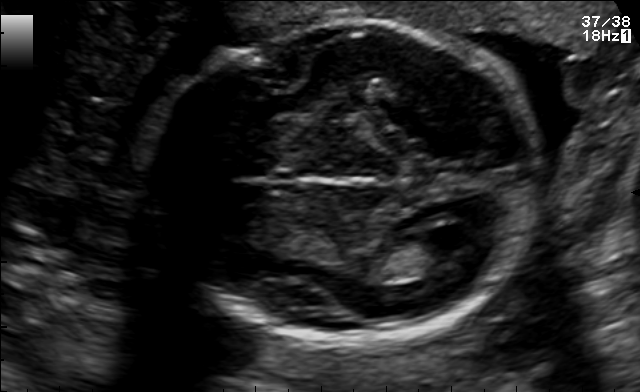
In this fetal brain, trans-ventricular plane, give the bounding box of the lateral ventricle.

[422,215,491,257]